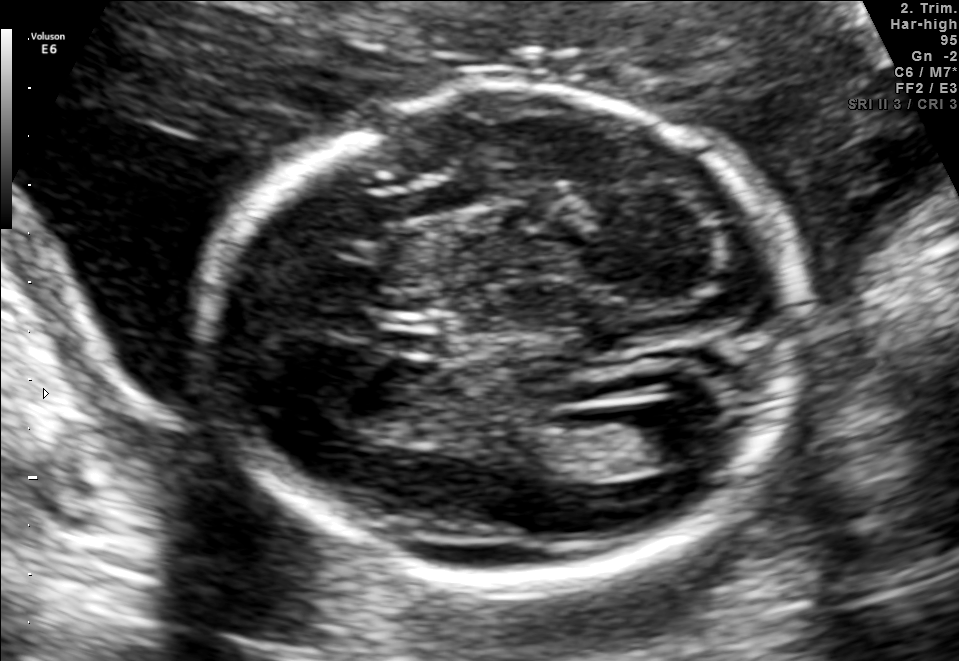
In this fetal brain, trans-ventricular plane, give the bounding box of the cavum septum pellucidum.

[362,303,459,359]